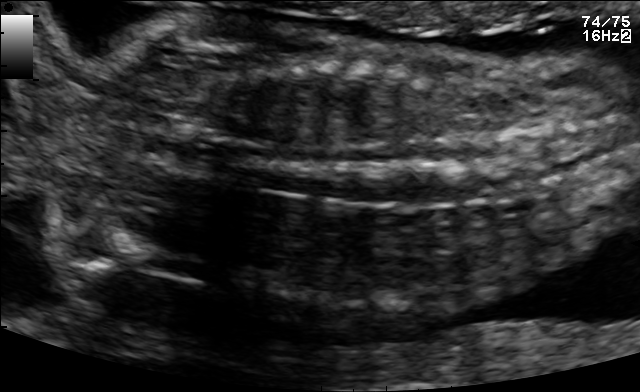
Classify this ultrasound image as one of these — fetal abdomen, fetal brain, fetal femur, fetal thorax, maternal cervix, or other. If it's fetal brain and one of the three standard brain planes (trans-thalamic, trans-cerebellum, trans-ventricular), name which.

Other